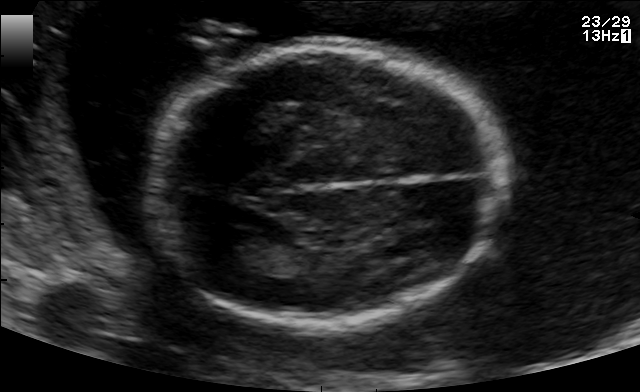
Fetal brain, trans-thalamic plane. Locate the lateral ventricle.

Lateral ventricle: [213,222,282,273]